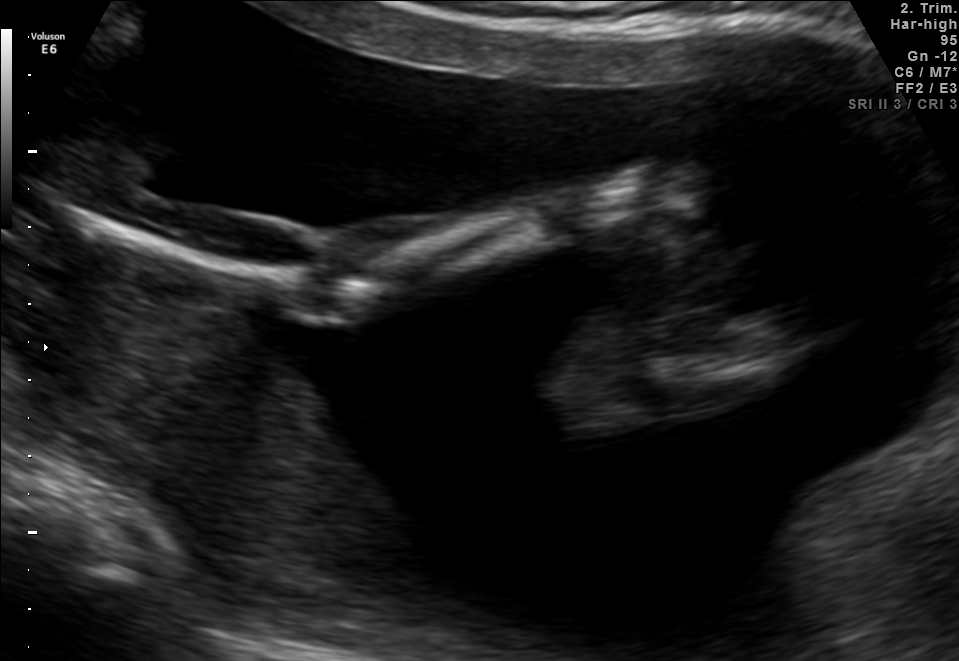
Which standard ultrasound plane is shown: fetal abdomen, fetal brain, fetal femur, fetal thorax, maternal cervix, or other? If it's fetal brain and one of the three standard brain planes (trans-thalamic, trans-cerebellum, trans-ventricular), name which.

Other